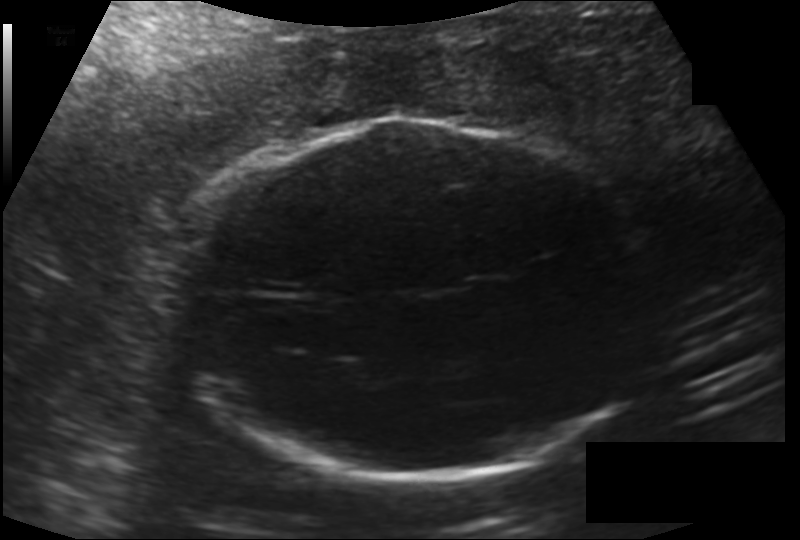
Fetal head ultrasound. Image width: 140.8 mm. Where is the fetal head?

Head bounding box: [169,119,653,475]